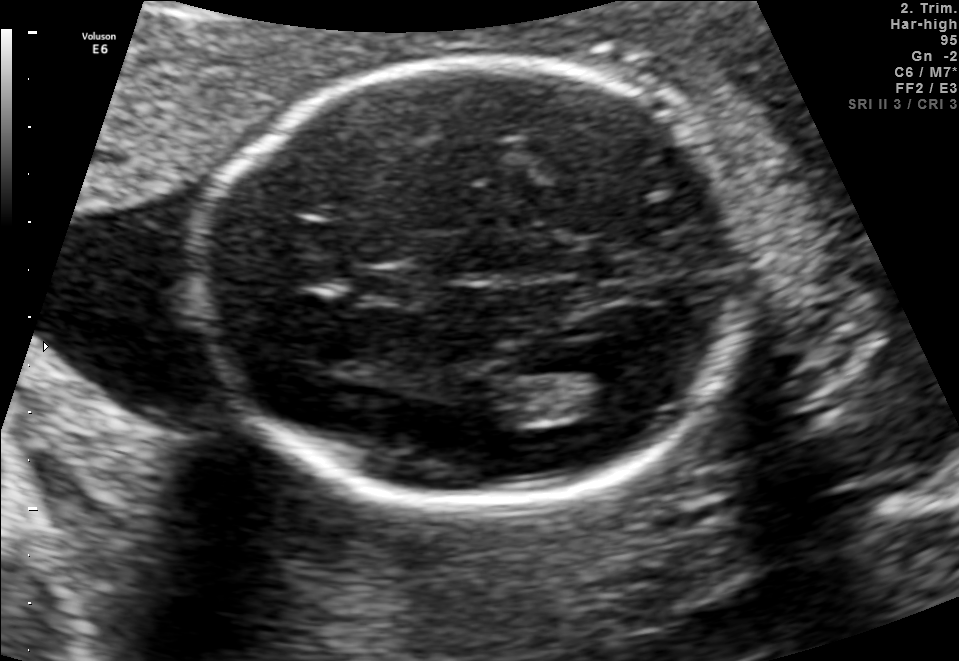
Fetal brain, trans-thalamic plane. Where is the lateral ventricle?

Lateral ventricle bounding box: [554,360,655,422]